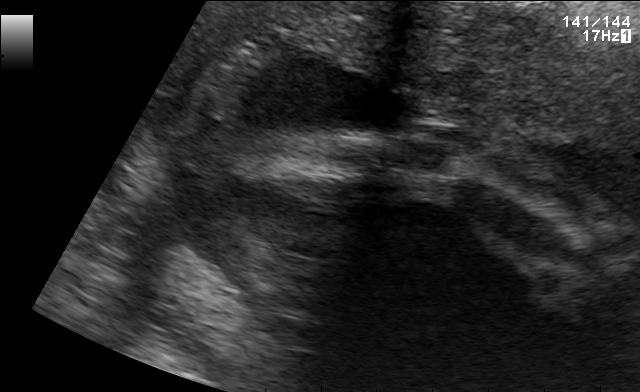
Identify the standard plane in this ultrasound image: fetal abdomen, fetal brain, fetal femur, fetal thorax, maternal cervix, or other. If it's fetal brain and one of the three standard brain planes (trans-thalamic, trans-cerebellum, trans-ventricular), name which.

Other